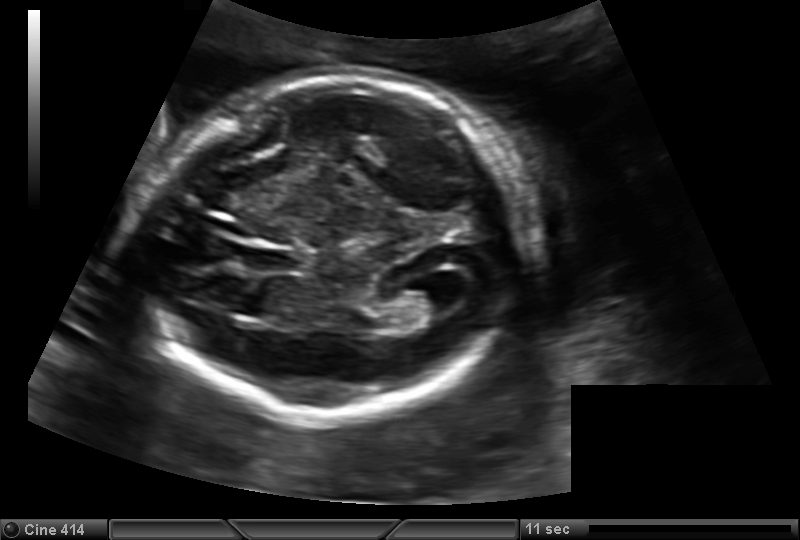
Fetal head ultrasound. Image width: 120.0 mm. Where is the fetal head?

Head bounding box: [143,76,523,417]